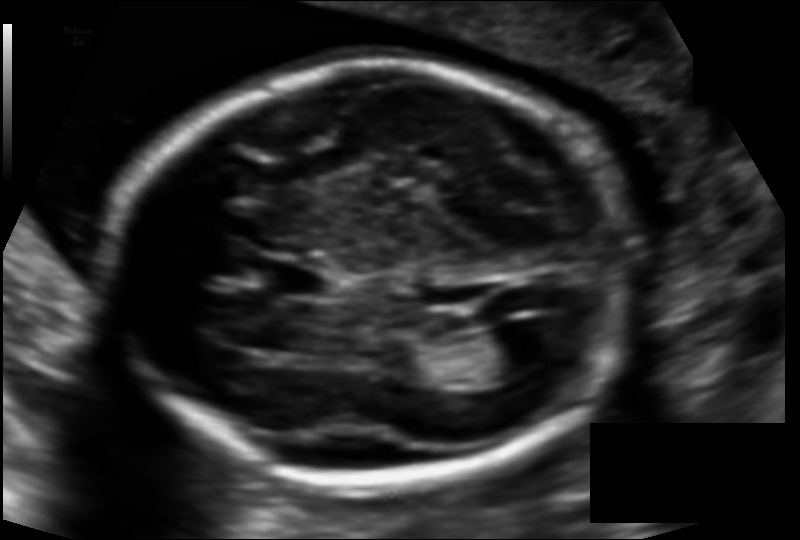
Fetal head ultrasound. Image width: 96.7 mm. Where is the lateral ventricle?

Lateral ventricle bounding box: [467,318,554,385]